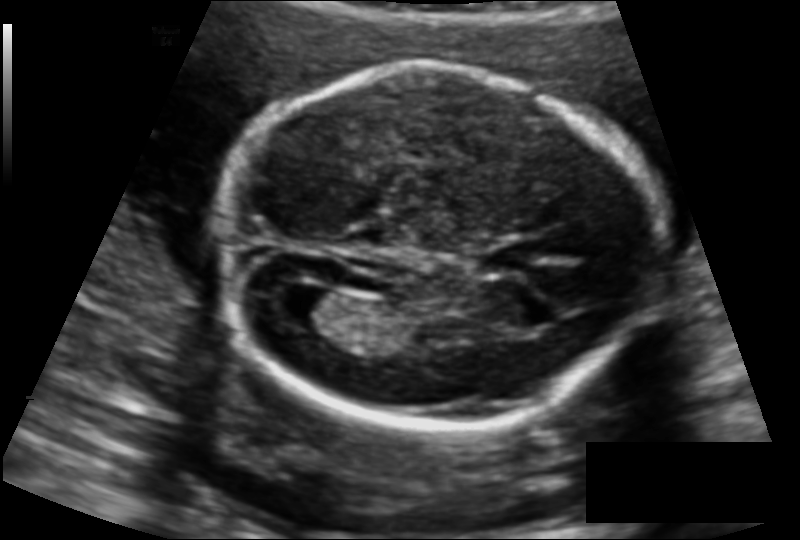
Measure the fetal head circumference shown in this ultrasound image. Image width: 101.8 mm.

Head circumference: 161.4 mm.